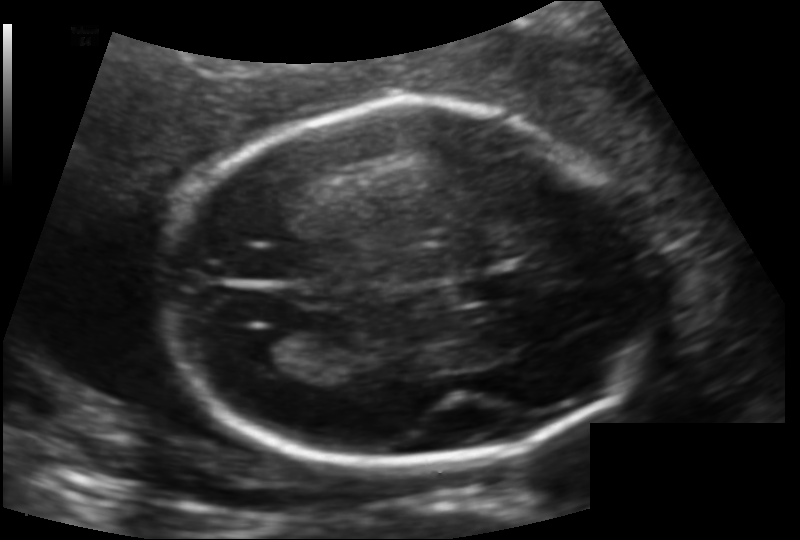
Fetal head ultrasound. Image width: 106.2 mm. Give [x1,y1,x2,y2] bounding boxes for each visible structure among: fetal head, CSP, LV.

Head: [156,107,654,464]
CSP: [457,269,529,305]
Lateral ventricle: [228,325,298,371]